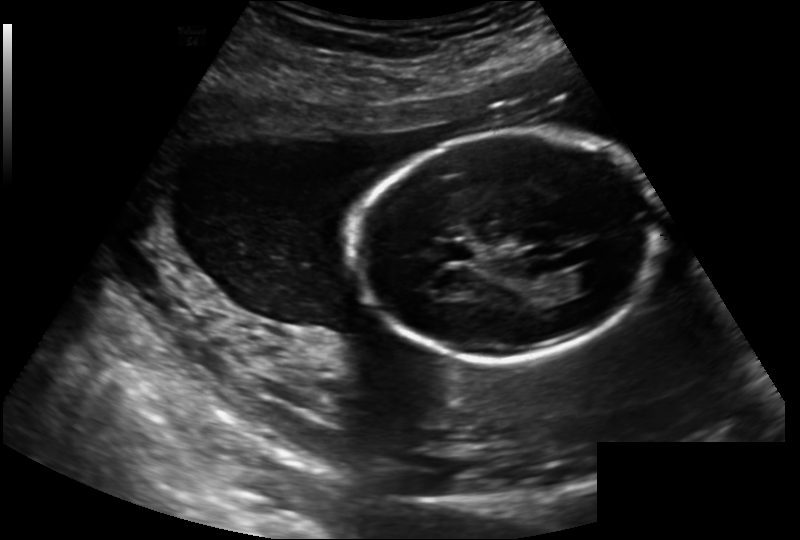
Estimate the fetal head circumference from this 2D ultrasound. Image width: 161.7 mm.

Head circumference: 175.9 mm.